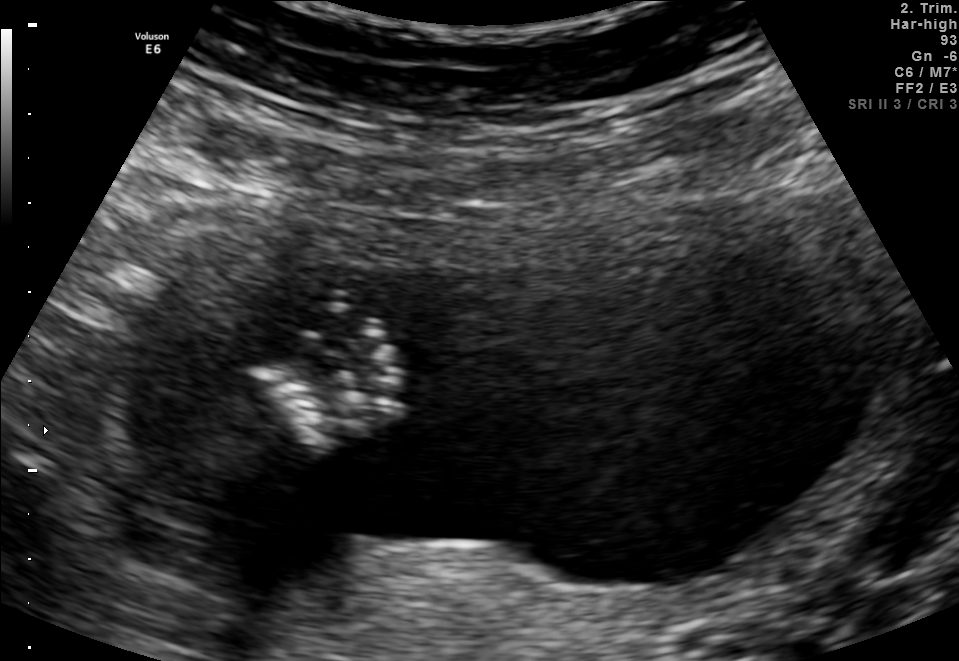
Classify this ultrasound image as one of these — fetal abdomen, fetal brain, fetal femur, fetal thorax, maternal cervix, or other. If it's fetal brain and one of the three standard brain planes (trans-thalamic, trans-cerebellum, trans-ventricular), name which.

Other